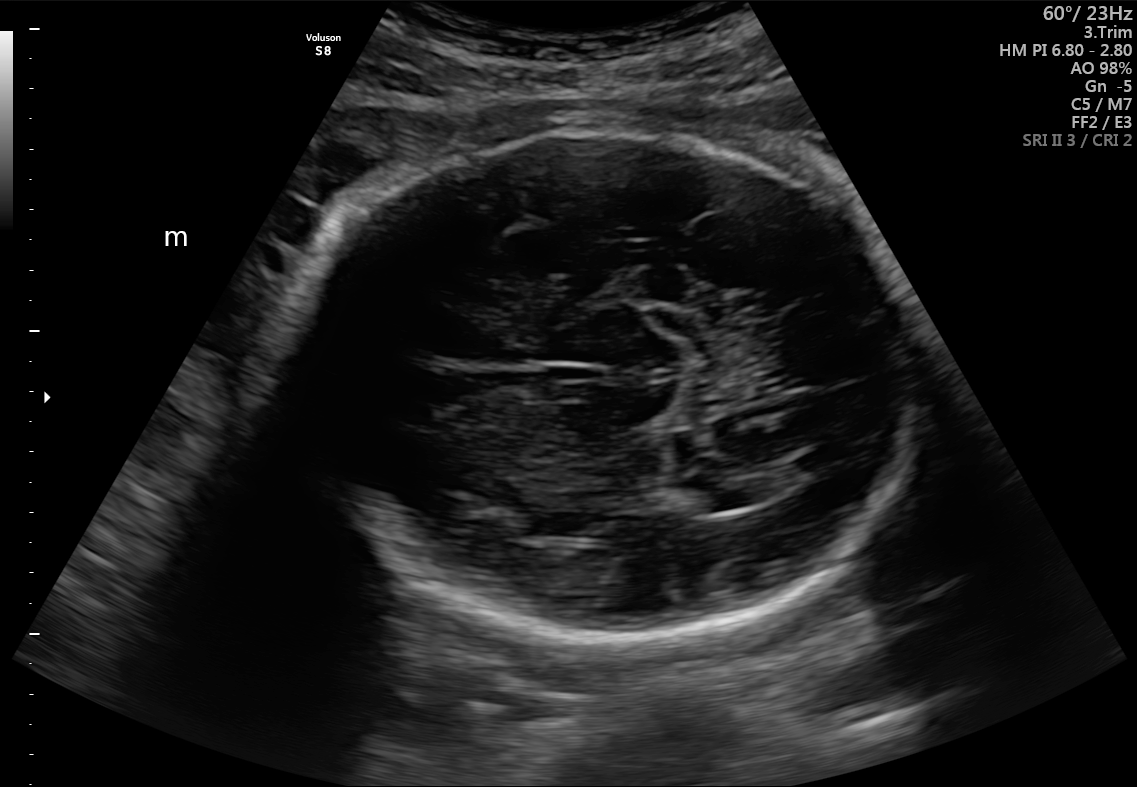
In this fetal brain, trans-thalamic plane, give bounding boxes for the head outline, cavum septum pellucidum (CSP), and lateral ventricle (LV), where visible.

Head: [286,135,920,645]
Lateral ventricle: [684,465,767,519]